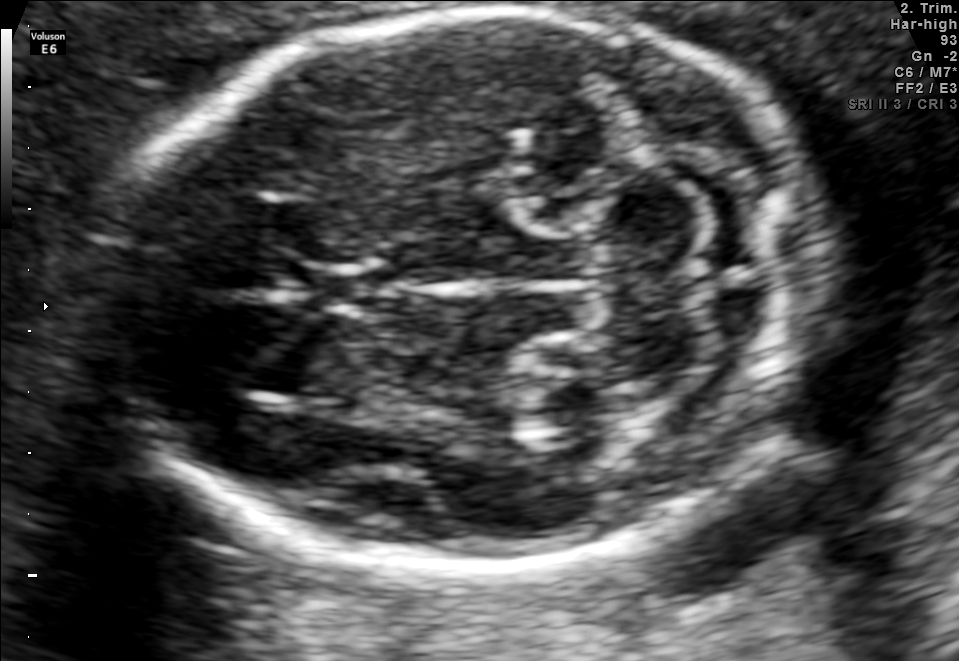
Fetal brain, trans-cerebellum plane. Give [x1,y1,x2,y2] bounding boxes for each visible structure among: fetal head, CSP, LV.

Head: [106,7,823,580]
CSP: [308,266,399,312]